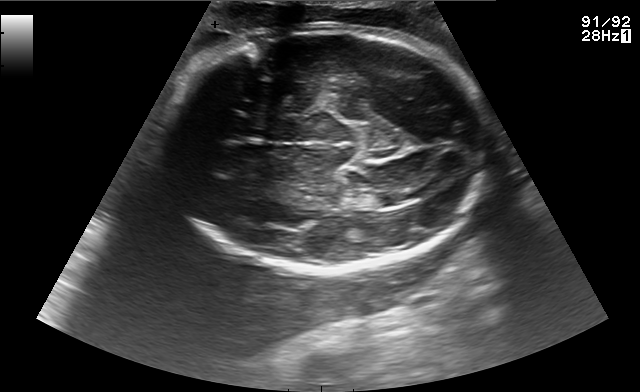
Fetal brain, trans-thalamic plane. Locate the lateral ventricle.

Lateral ventricle: [371,184,421,212]